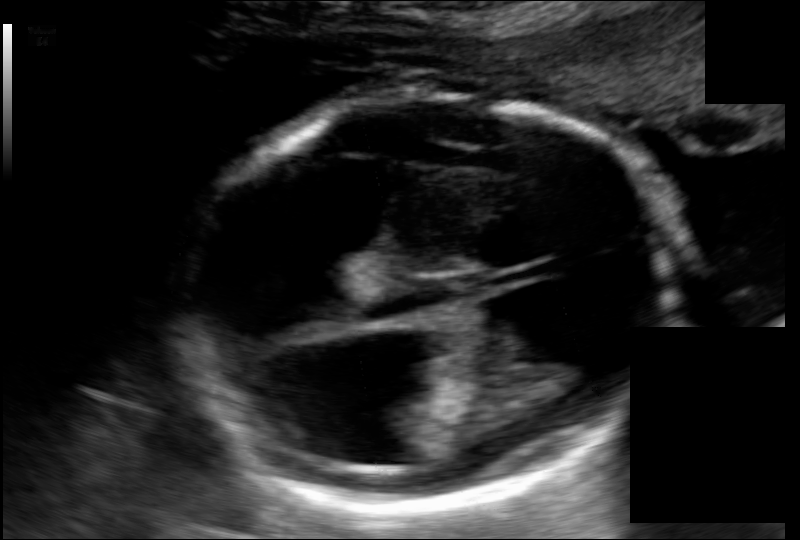
Measure the fetal head circumference shown in this ultrasound image. Image width: 107.8 mm.

Head circumference: 196.9 mm.